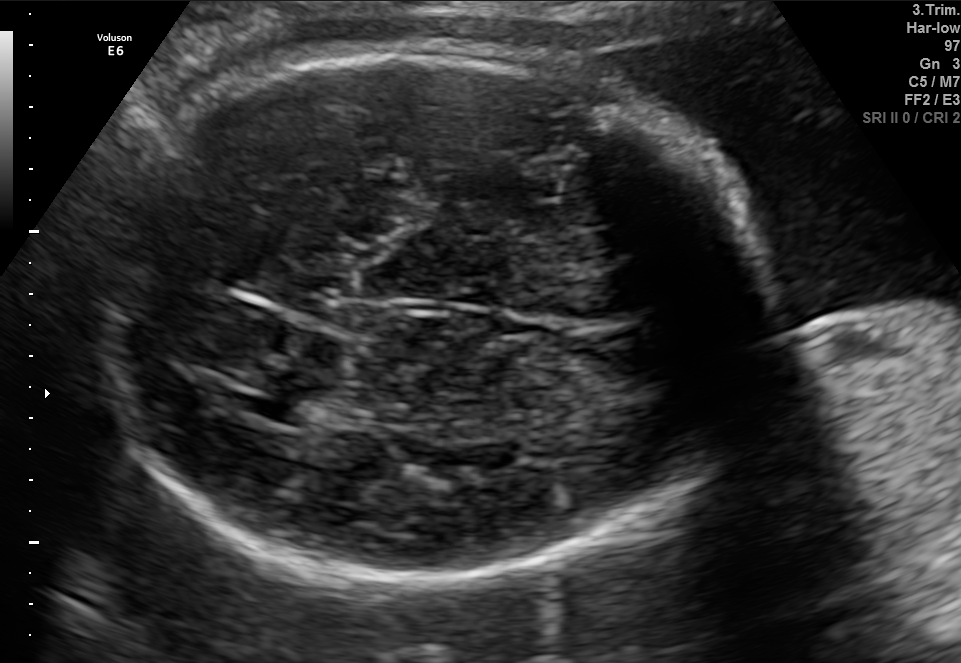
This is a 2D ultrasound frame. Does it show fetal abdomen, fetal brain, fetal femur, fetal thorax, maternal cervix, or other? If it's fetal brain and one of the three standard brain planes (trans-thalamic, trans-cerebellum, trans-ventricular), name which.

Fetal brain (trans-thalamic plane)